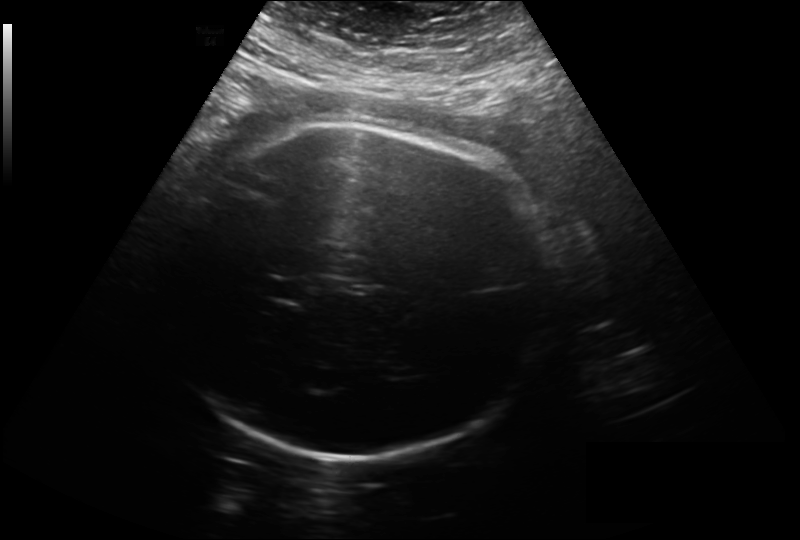
From this fetal ultrasound, estimate the head circumference (image width 208.8 mm).

Head circumference: 307.7 mm.